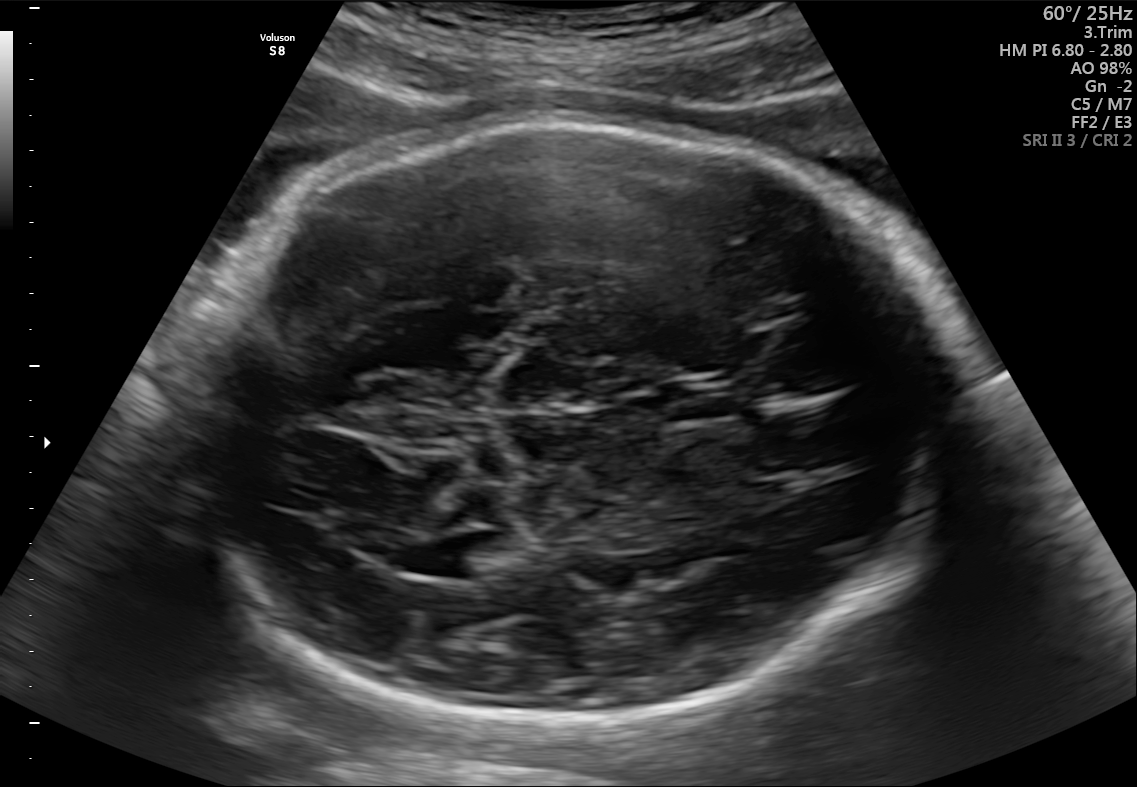
Fetal brain, trans-ventricular plane. Locate the fetal head.

Head: [179,111,965,729]